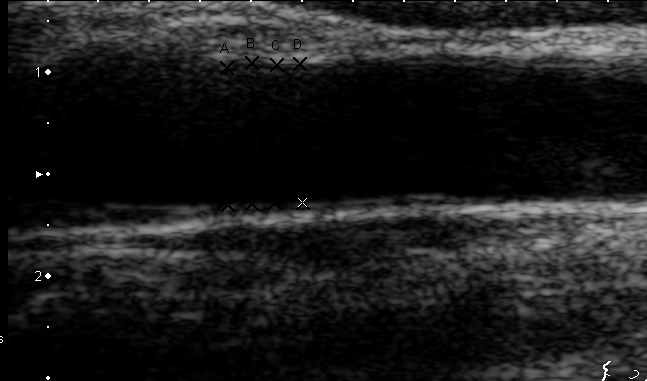
Which standard ultrasound plane is shown: fetal abdomen, fetal brain, fetal femur, fetal thorax, maternal cervix, or other? If it's fetal brain and one of the three standard brain planes (trans-thalamic, trans-cerebellum, trans-ventricular), name which.

Other